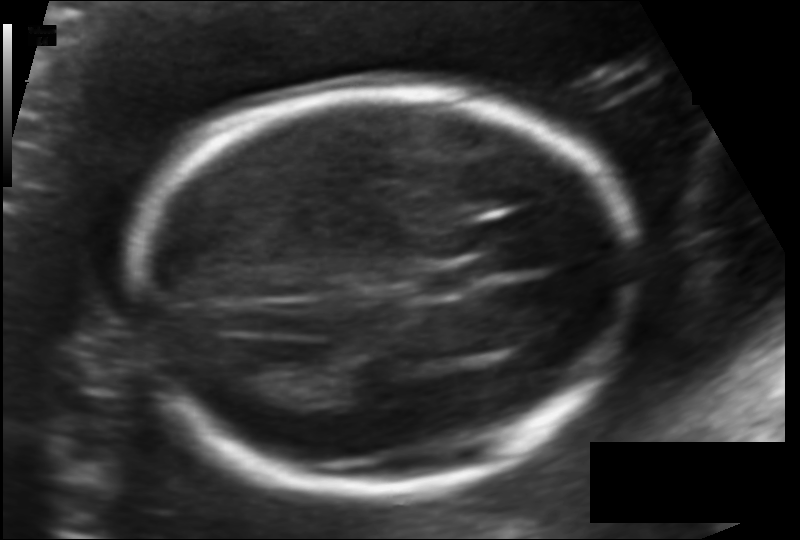
In this fetal head ultrasound, give the bounding box of the lateral ventricle. Image width: 99.3 mm.

[219,351,297,404]